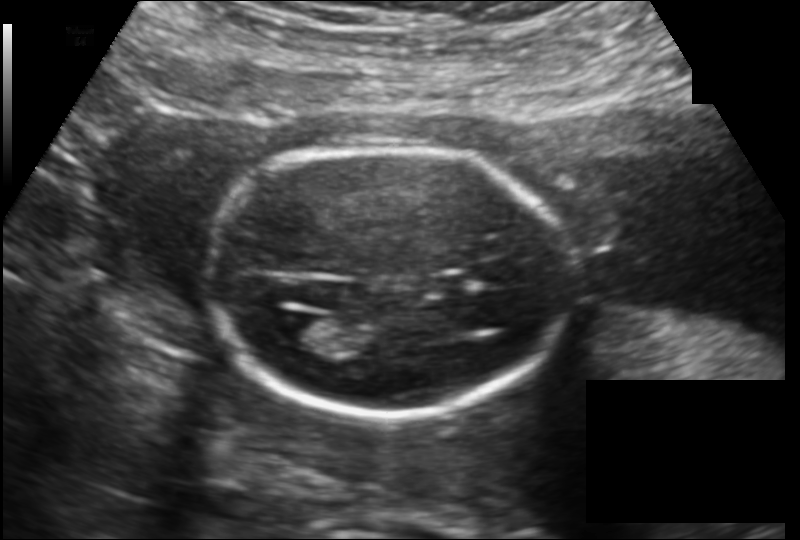
Fetal head ultrasound. Image width: 119.1 mm. Locate the fetal head.

Head: [206,149,571,416]